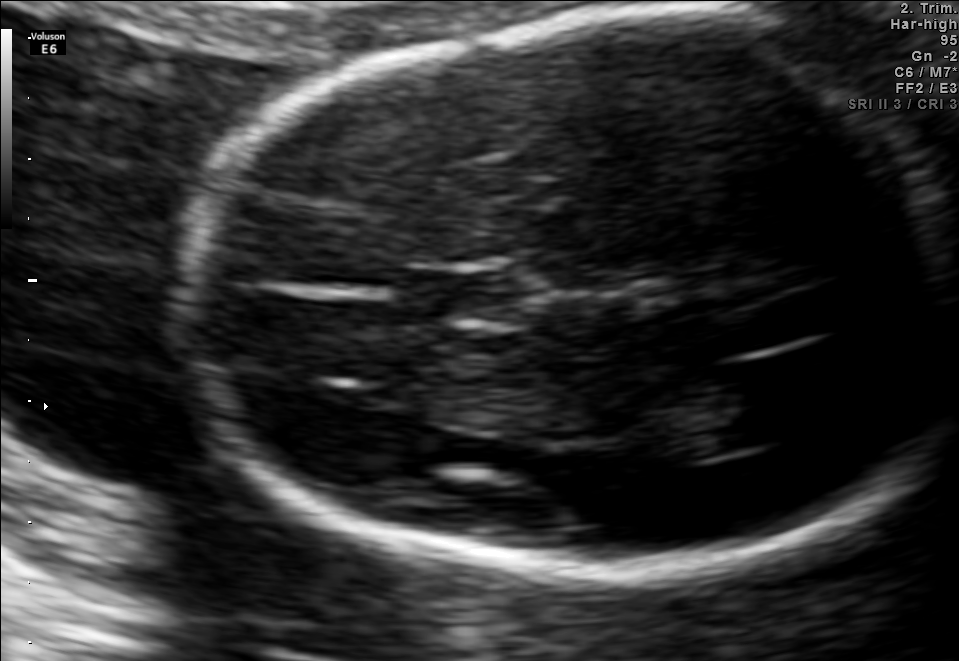
Fetal brain, trans-thalamic plane. Locate the fetal head and, if visible, the cavum septum pellucidum (CSP) and lateral ventricle (LV). Give bounding boxes as [x1,y1,x2,y2].

Head: [182,19,955,572]
CSP: [404,274,517,320]
Lateral ventricle: [665,363,802,463]